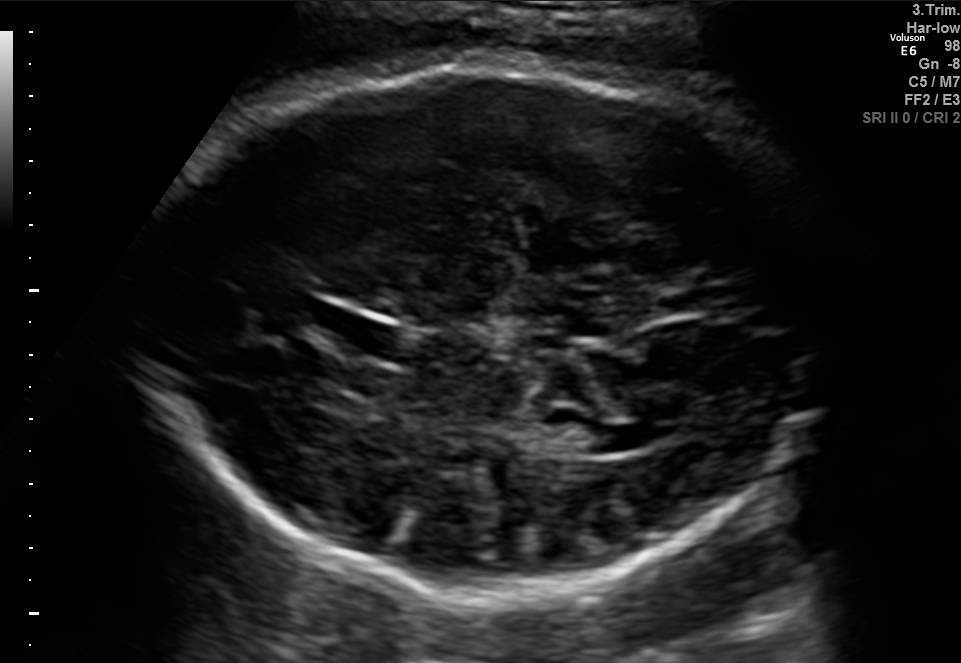
Fetal brain, trans-thalamic plane. Where is the cavum septum pellucidum?

CSP bounding box: [328,309,419,369]